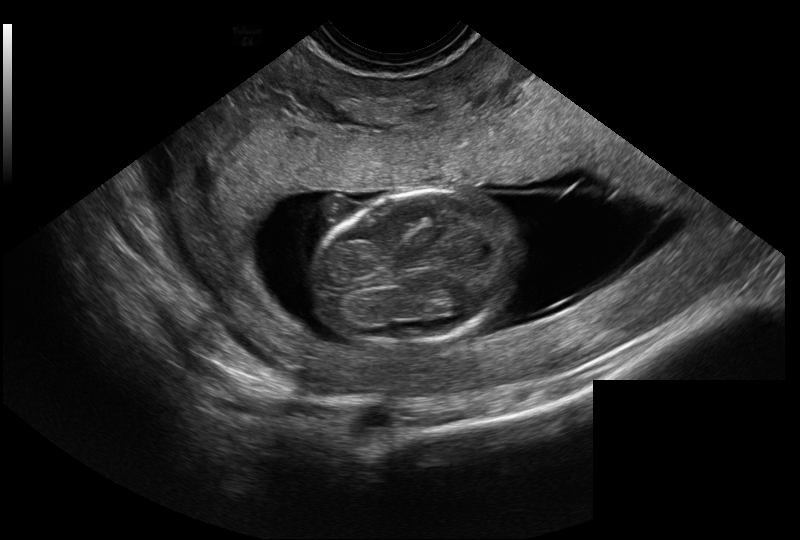
Measure the fetal head circumference shown in this ultrasound image. Image width: 102.5 mm.

Head circumference: 75.6 mm.